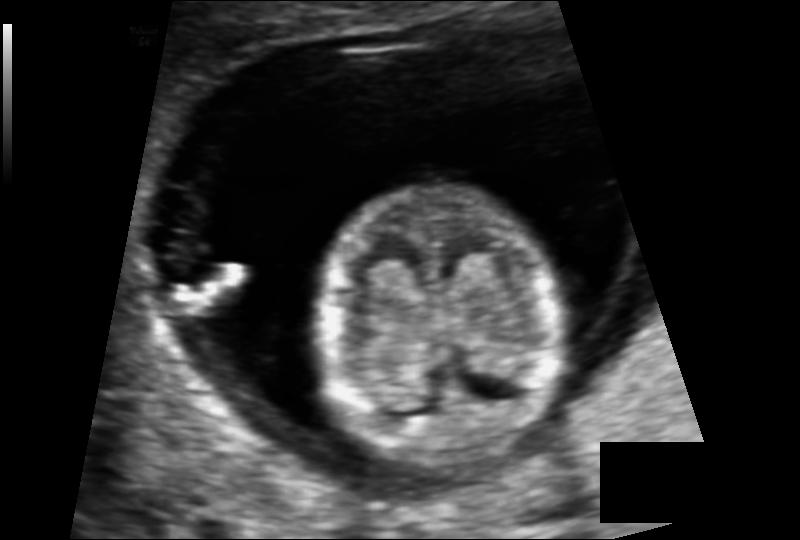
Measure the fetal head circumference shown in this ultrasound image. Image width: 71.8 mm.

Head circumference: 75.3 mm.